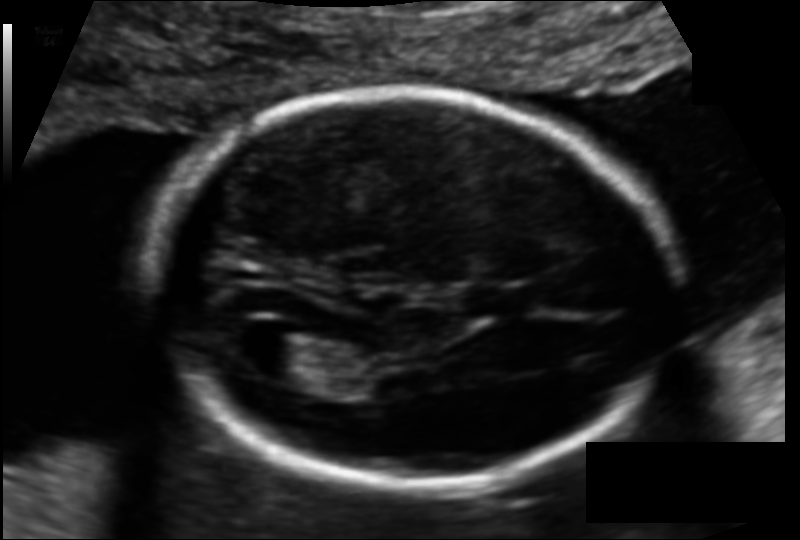
Fetal head ultrasound. Image width: 91.1 mm. Locate the fetal head.

Head: [152,89,673,485]